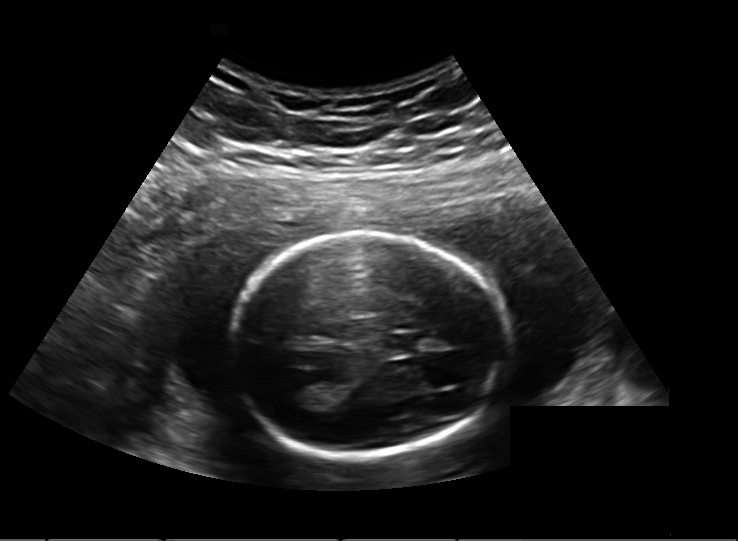
In this fetal head ultrasound, give the bounding box of the lateral ventricle. Image width: 149.5 mm.

[282,377,319,409]